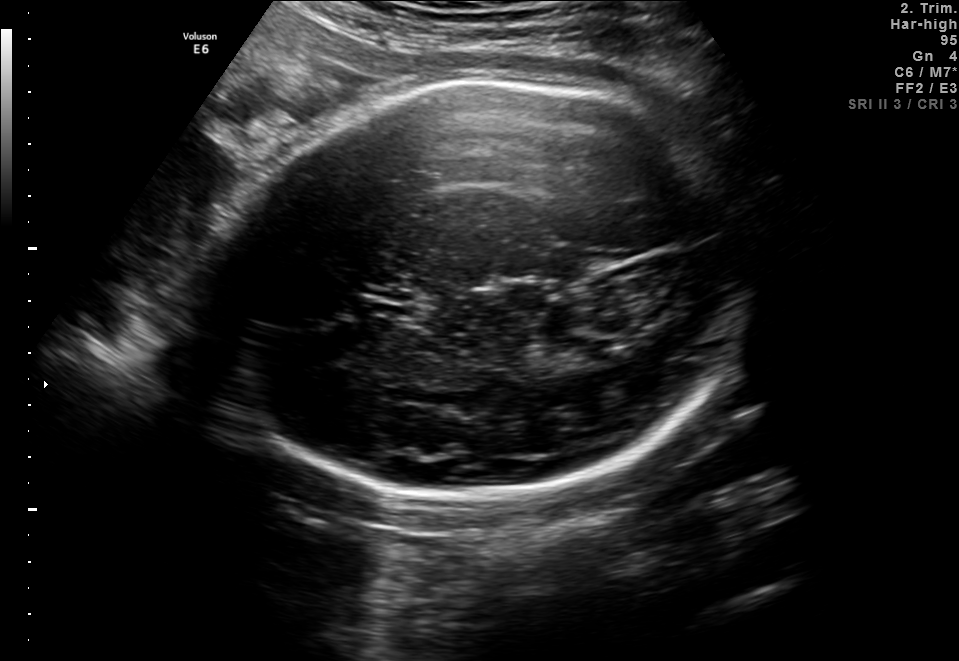
Identify the standard plane in this ultrasound image: fetal abdomen, fetal brain, fetal femur, fetal thorax, maternal cervix, or other. If it's fetal brain and one of the three standard brain planes (trans-thalamic, trans-cerebellum, trans-ventricular), name which.

Fetal brain (trans-thalamic plane)